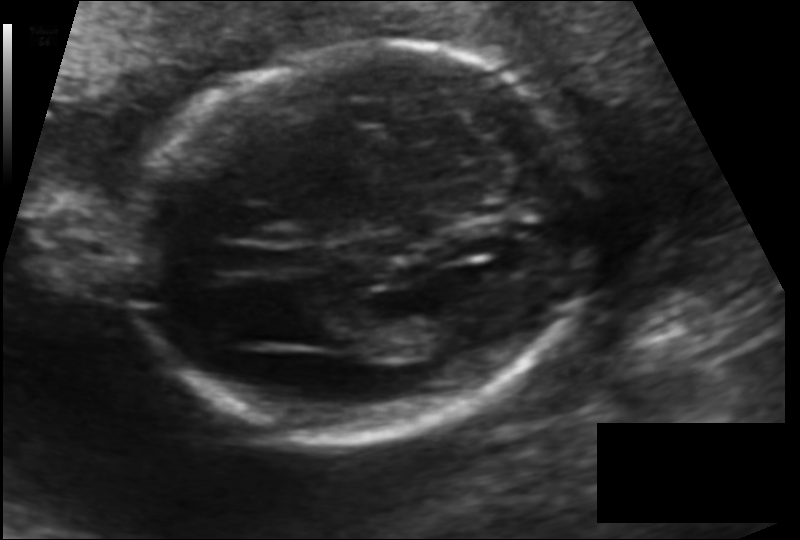
Estimate the fetal head circumference from this 2D ultrasound.

Head circumference: 167.0 mm (image width 96.4 mm).